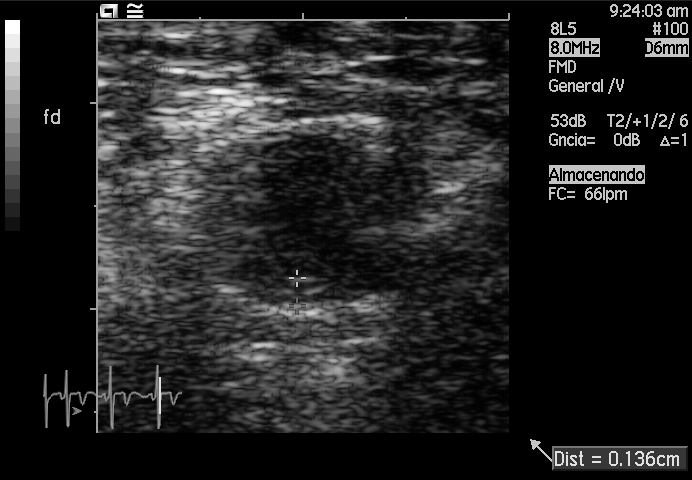
Which standard ultrasound plane is shown: fetal abdomen, fetal brain, fetal femur, fetal thorax, maternal cervix, or other? If it's fetal brain and one of the three standard brain planes (trans-thalamic, trans-cerebellum, trans-ventricular), name which.

Other